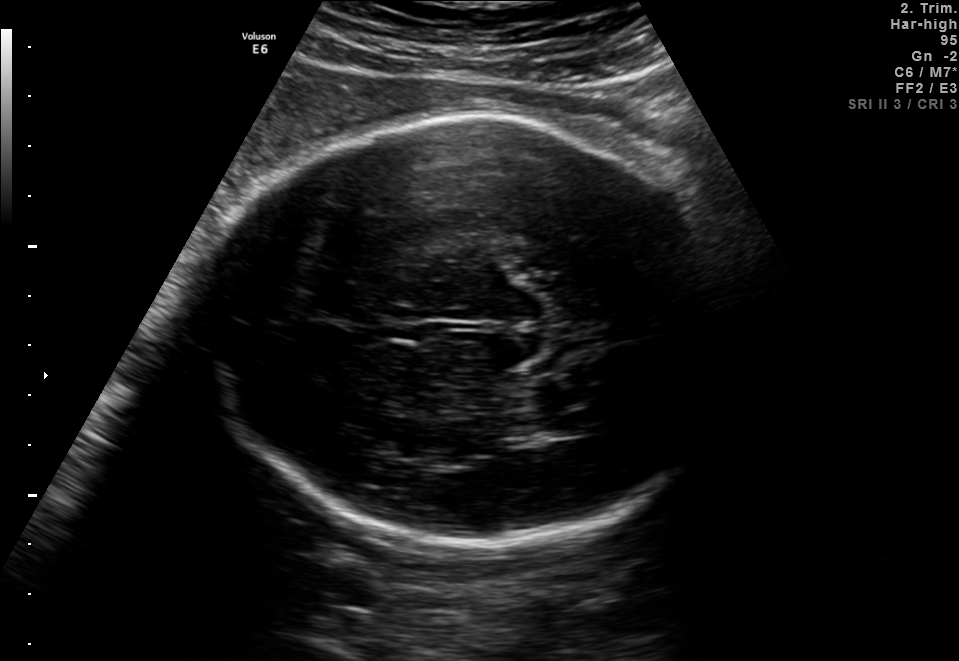
Fetal brain, trans-thalamic plane. Where is the fetal head?

Head bounding box: [203,115,738,546]